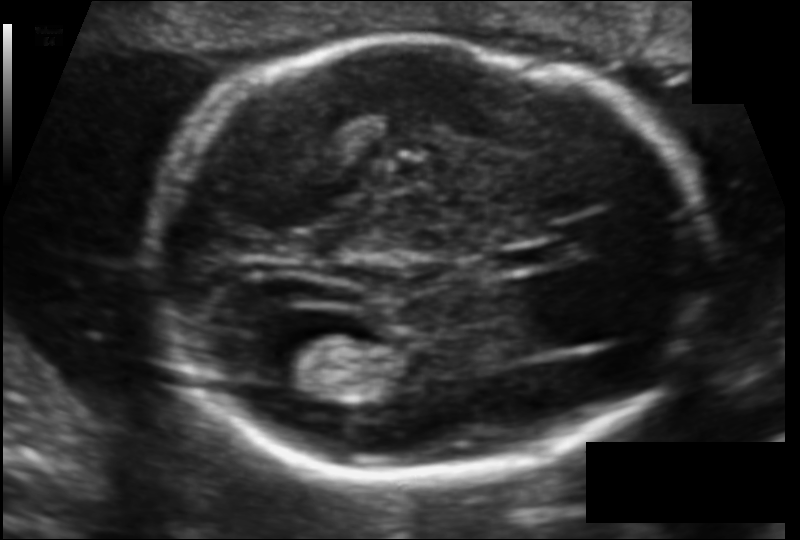
Fetal head ultrasound. Image width: 84.9 mm. Where is the cavum septum pellucidum?

CSP bounding box: [496,233,569,277]